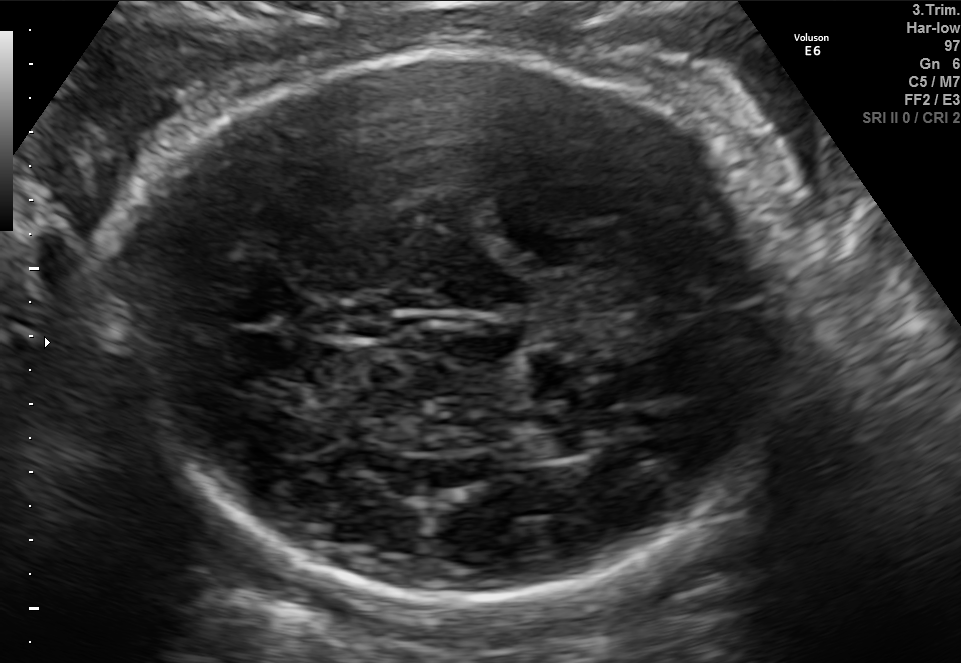
Fetal brain, trans-thalamic plane. Locate the cavum septum pellucidum.

CSP: [337,304,397,336]